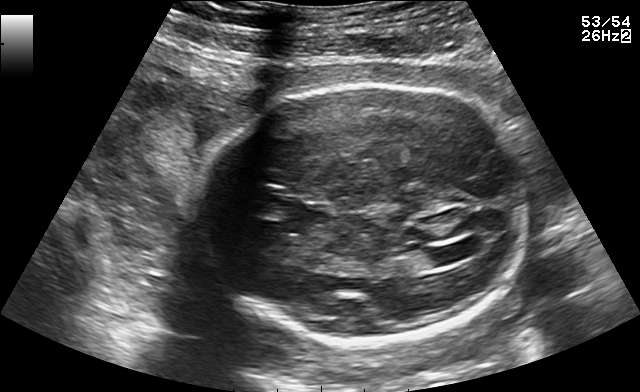
Fetal brain, trans-ventricular plane. Locate the fetal head.

Head: [196,77,537,349]